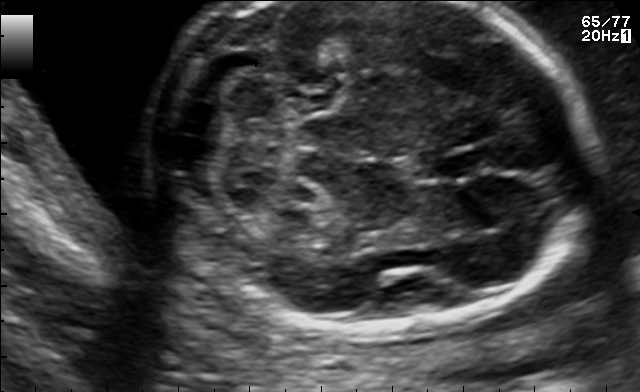
Fetal brain, trans-cerebellum plane. Locate the fetal head and, if visible, the cavum septum pellucidum (CSP) and lateral ventricle (LV). Give bounding boxes as [x1,y1,x2,y2].

Head: [148,2,595,336]
CSP: [432,143,494,185]